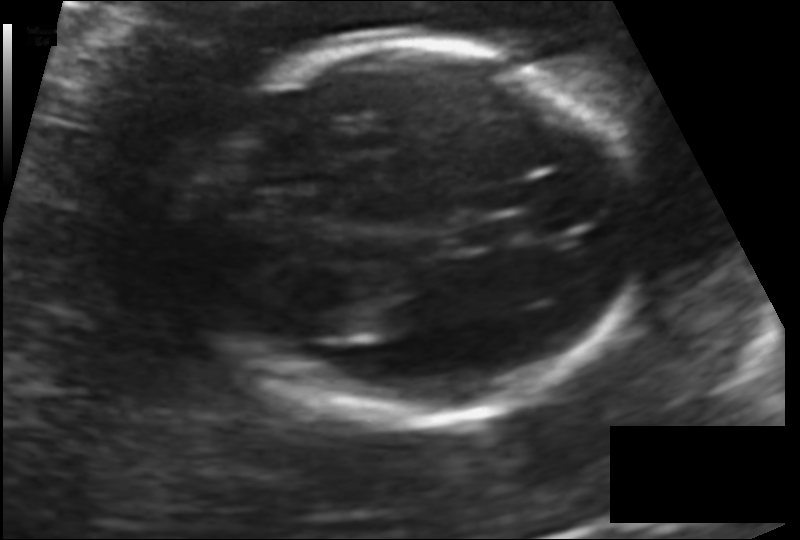
Fetal head ultrasound. Image width: 104.5 mm. Locate the cavum septum pellucidum.

CSP: [456,212,525,255]